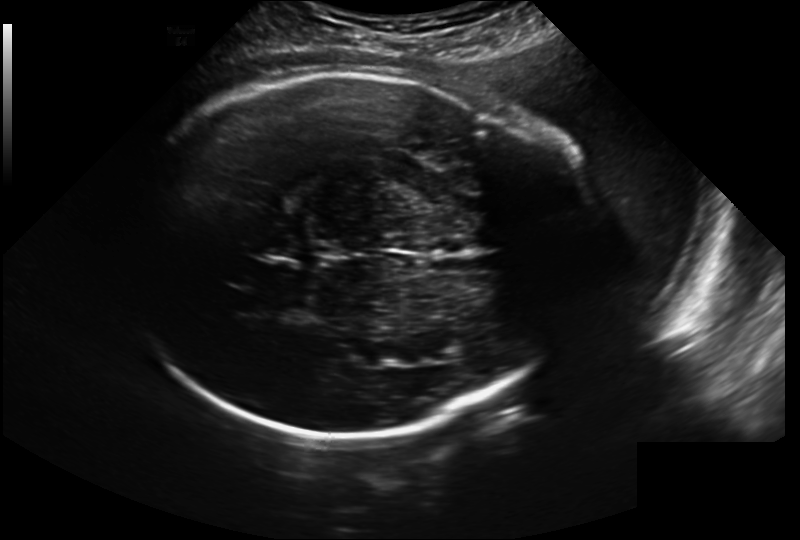
Fetal head ultrasound. Image width: 192.7 mm. Where is the fetal head?

Head bounding box: [129,73,554,438]